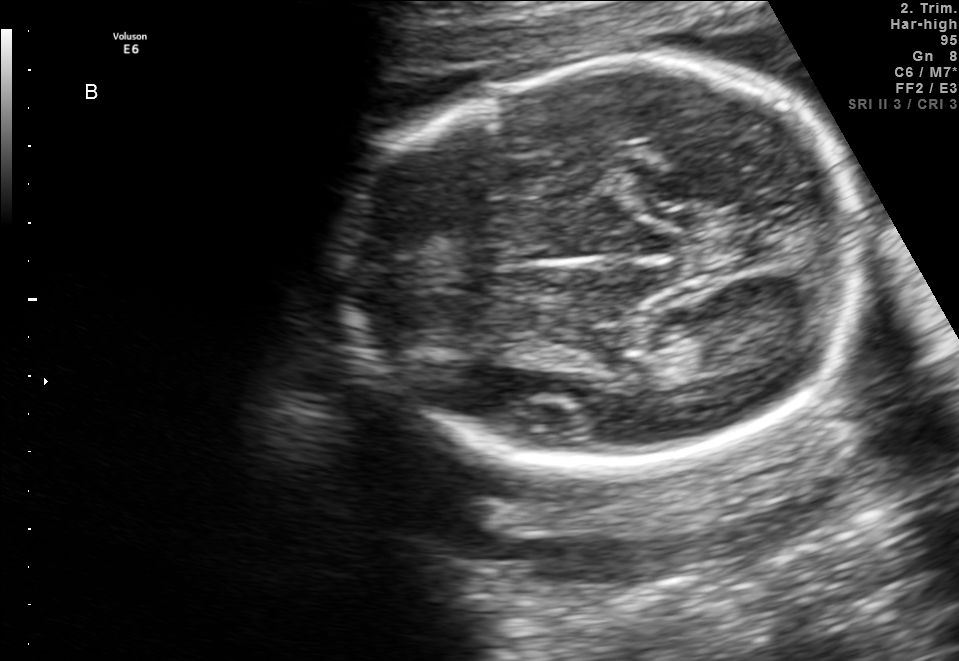
Fetal brain, trans-thalamic plane. Where is the lateral ventricle?

Lateral ventricle bounding box: [651,308,757,383]